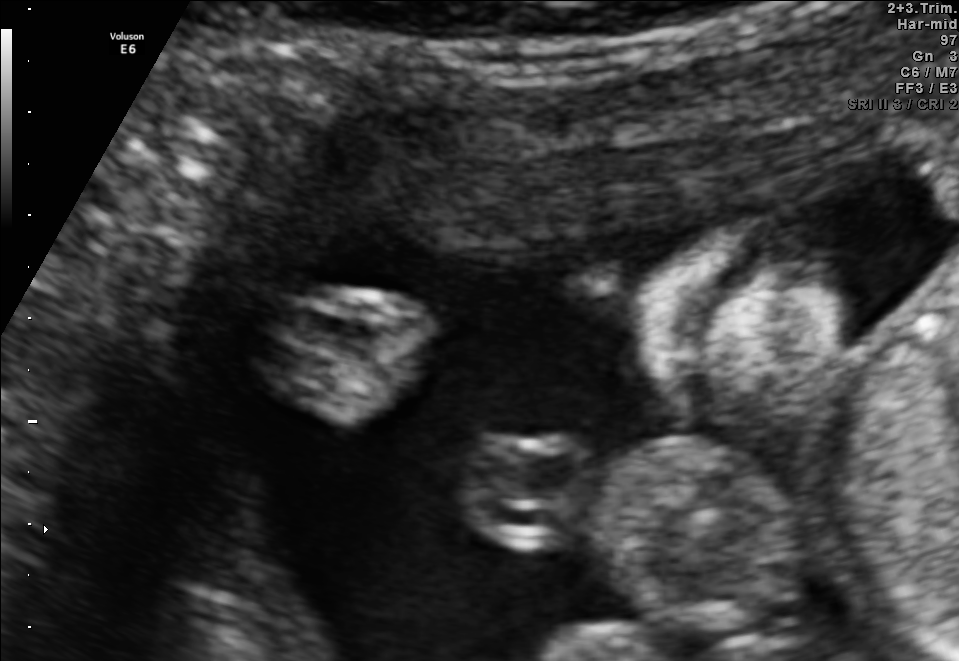
Identify the standard plane in this ultrasound image: fetal abdomen, fetal brain, fetal femur, fetal thorax, maternal cervix, or other. If it's fetal brain and one of the three standard brain planes (trans-thalamic, trans-cerebellum, trans-ventricular), name which.

Other